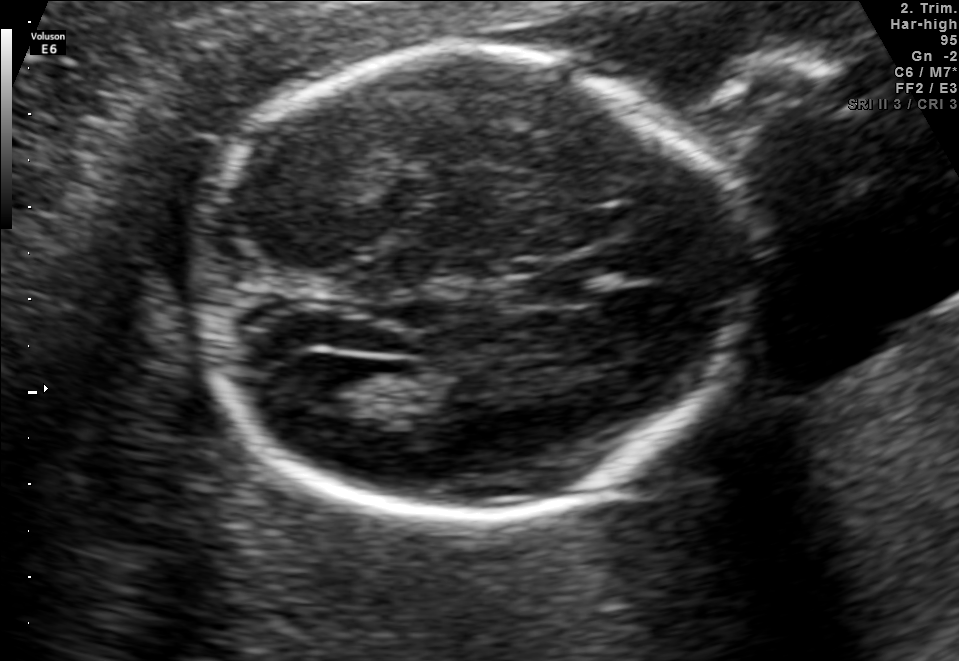
In this fetal brain, trans-ventricular plane, give the bounding box of the cavum septum pellucidum.

[501,274,589,305]